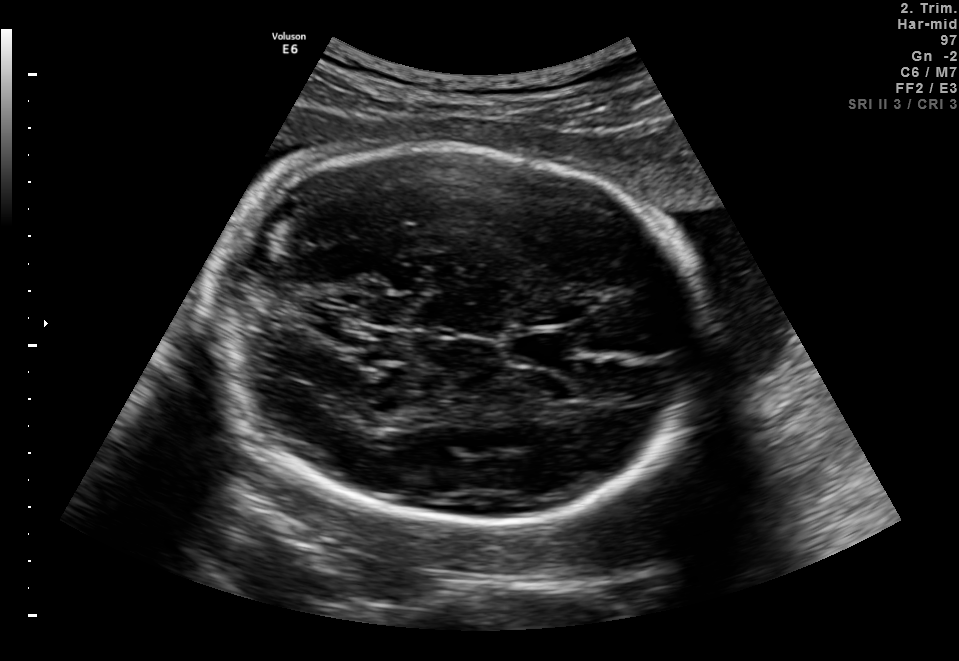
Fetal brain, trans-thalamic plane. Give [x1,y1,x2,y2] bounding boxes for each visible structure among: fetal head, CSP, LV.

Head: [214,145,719,530]
CSP: [512,333,575,365]